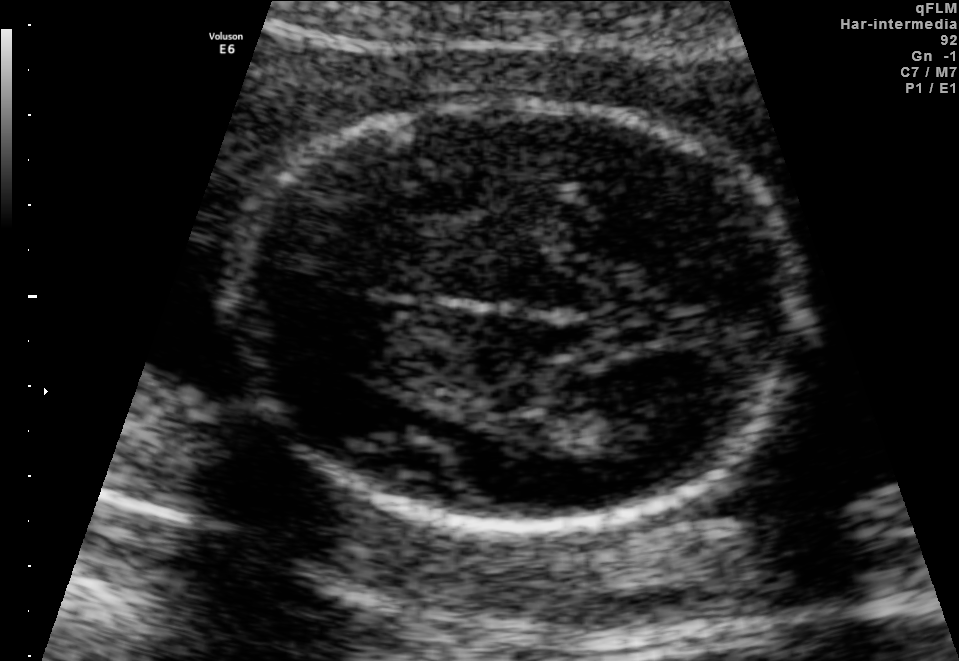
In this fetal brain, trans-thalamic plane, give the bounding box of the lateral ventricle.

[575,395,690,463]